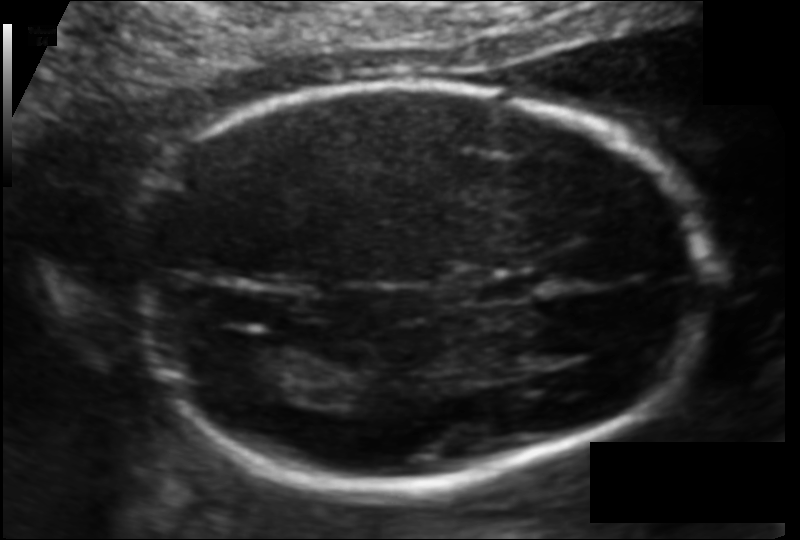
Fetal head ultrasound. Image width: 87.4 mm. Where is the fetal head?

Head bounding box: [123,82,705,486]